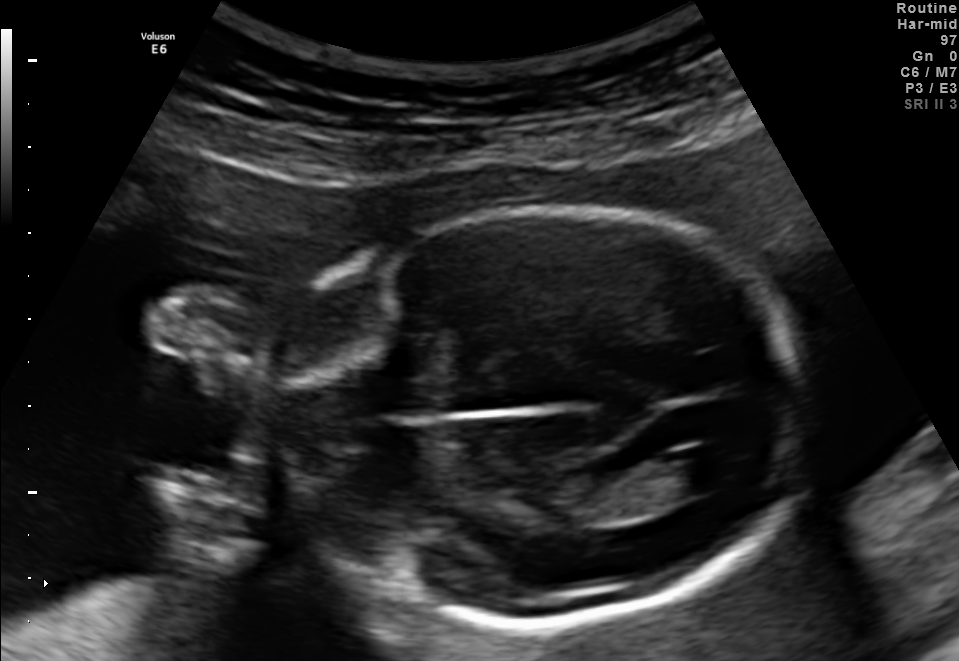
Classify this ultrasound image as one of these — fetal abdomen, fetal brain, fetal femur, fetal thorax, maternal cervix, or other. If it's fetal brain and one of the three standard brain planes (trans-thalamic, trans-cerebellum, trans-ventricular), name which.

Fetal brain (trans-ventricular plane)